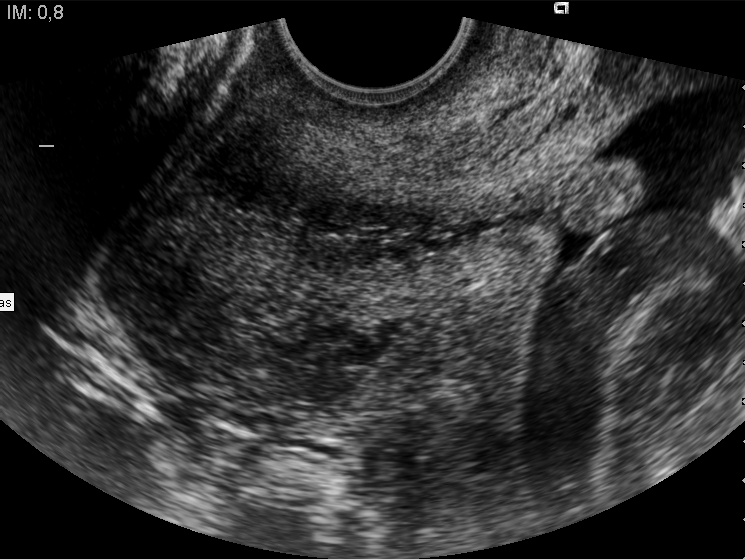
This is a 2D ultrasound frame. Does it show fetal abdomen, fetal brain, fetal femur, fetal thorax, maternal cervix, or other? If it's fetal brain and one of the three standard brain planes (trans-thalamic, trans-cerebellum, trans-ventricular), name which.

Maternal cervix